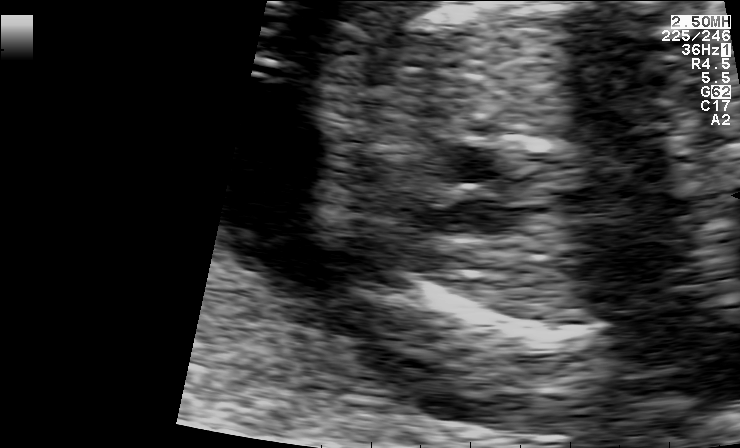
Identify the standard plane in this ultrasound image: fetal abdomen, fetal brain, fetal femur, fetal thorax, maternal cervix, or other. If it's fetal brain and one of the three standard brain planes (trans-thalamic, trans-cerebellum, trans-ventricular), name which.

Other